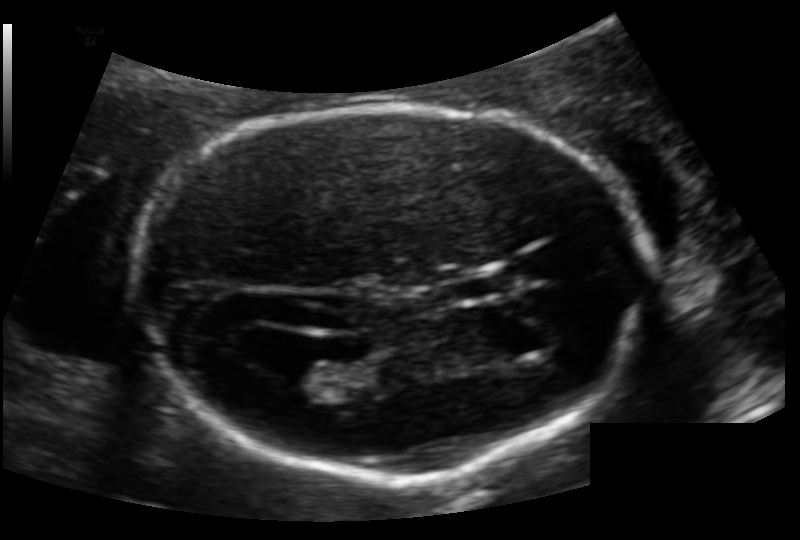
Fetal head ultrasound. Image width: 99.1 mm. Locate the cavum septum pellucidum.

CSP: [448,266,515,307]